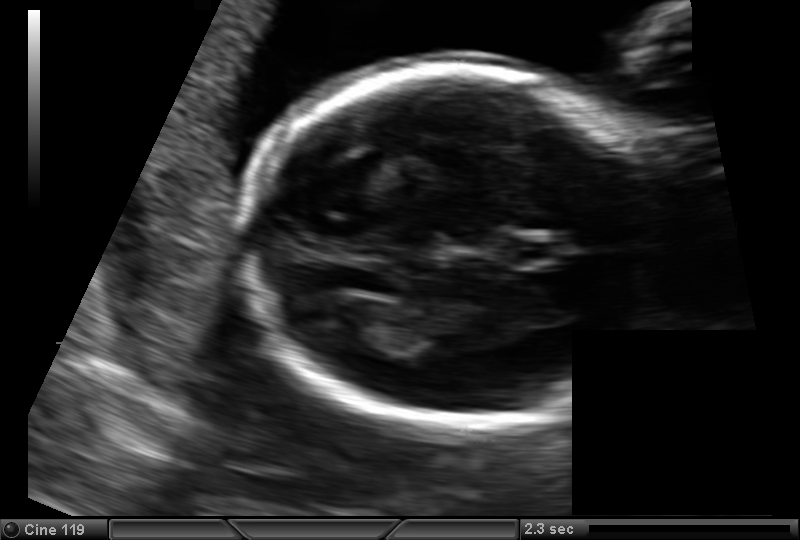
Fetal head ultrasound. Image width: 103.2 mm. Locate the lateral ventricle.

Lateral ventricle: [307,292,379,346]